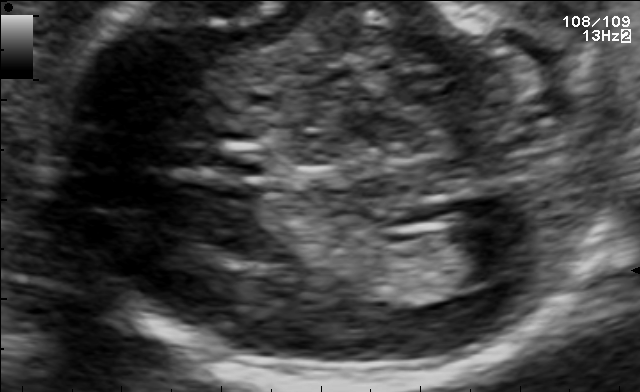
In this fetal brain, trans-ventricular plane, give the bounding box of the lateral ventricle.

[440,209,552,288]